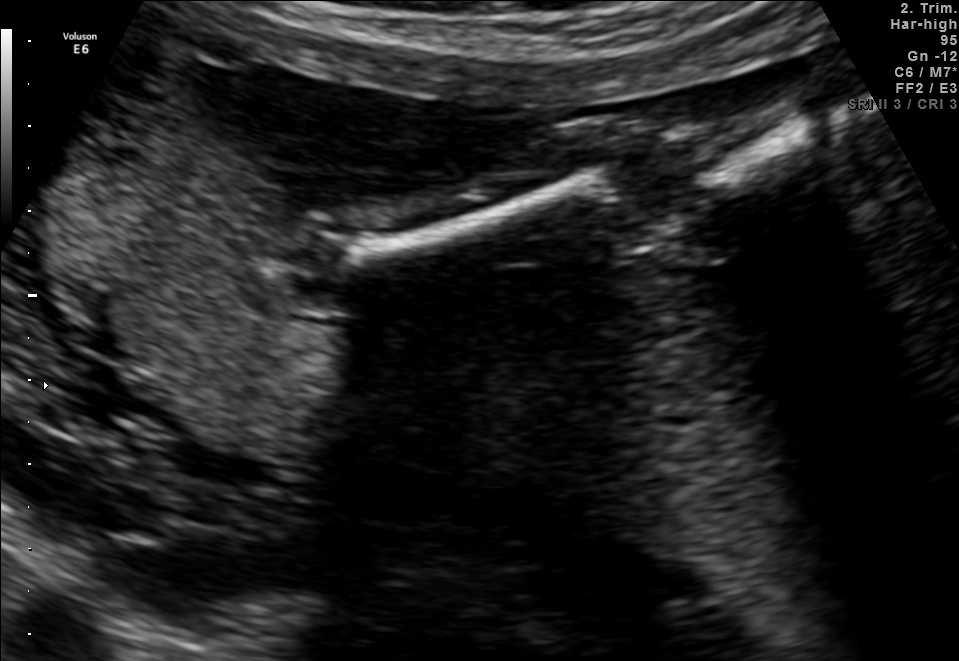
This is a 2D ultrasound frame. Does it show fetal abdomen, fetal brain, fetal femur, fetal thorax, maternal cervix, or other? If it's fetal brain and one of the three standard brain planes (trans-thalamic, trans-cerebellum, trans-ventricular), name which.

Other